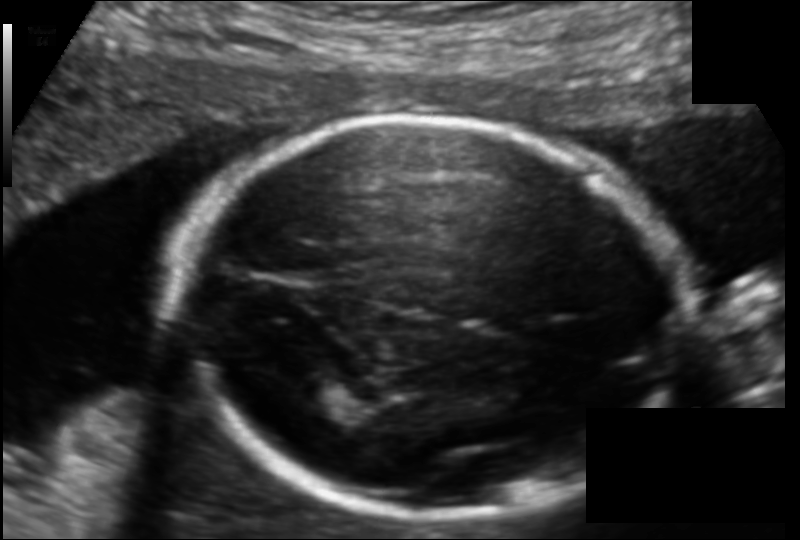
In this fetal head ultrasound, give bounding boxes for the head outline, cavum septum pellucidum (CSP), and lateral ventricle (LV), where visible. Image width: 96.3 mm.

Head: [176,119,686,517]